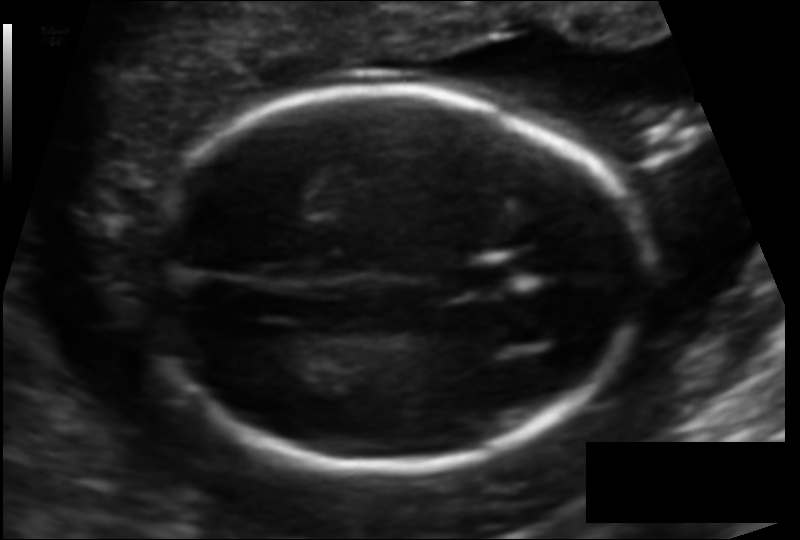
Fetal head ultrasound. Image width: 91.5 mm. Locate the fetal head and, if visible, the cavum septum pellucidum (CSP) and lateral ventricle (LV). Give bounding boxes as [x1,y1,x2,y2].

Head: [152,88,645,470]
CSP: [443,256,512,300]